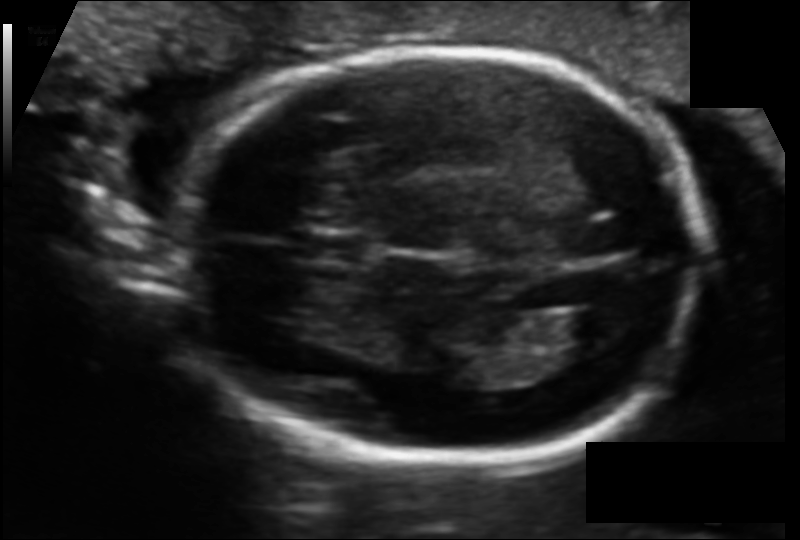
In this fetal head ultrasound, give bounding boxes for the head outline, cavum septum pellucidum (CSP), and lateral ventricle (LV), where visible. Image width: 86.3 mm.

Head: [173,50,709,467]
CSP: [304,233,369,263]
Lateral ventricle: [546,298,627,365]